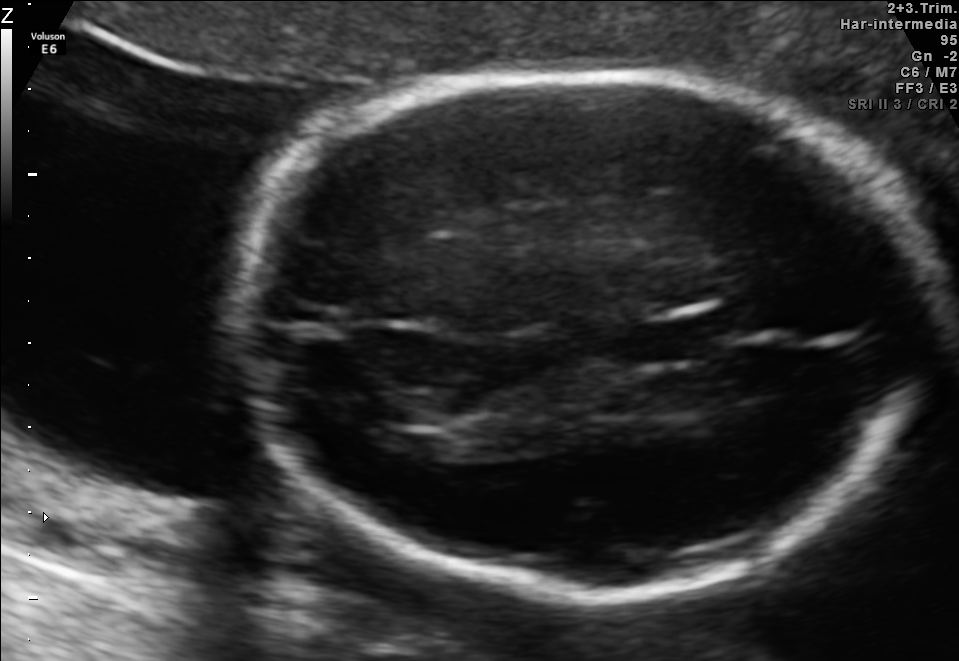
Fetal brain, trans-thalamic plane. Where is the fetal head?

Head bounding box: [250,70,927,595]